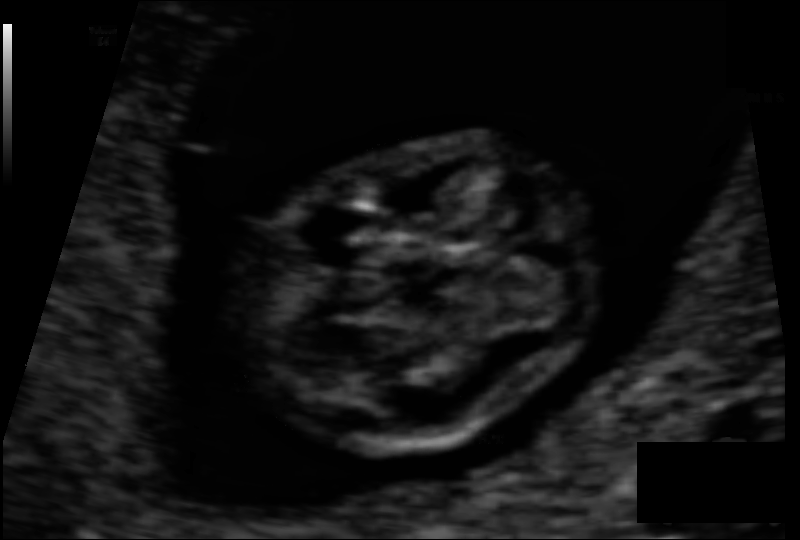
Fetal head ultrasound. Image width: 48.2 mm. Locate the fetal head and, if visible, the cavum septum pellucidum (CSP) and lateral ventricle (LV). Give bounding boxes as [x1,y1,x2,y2].

Head: [245,141,596,446]